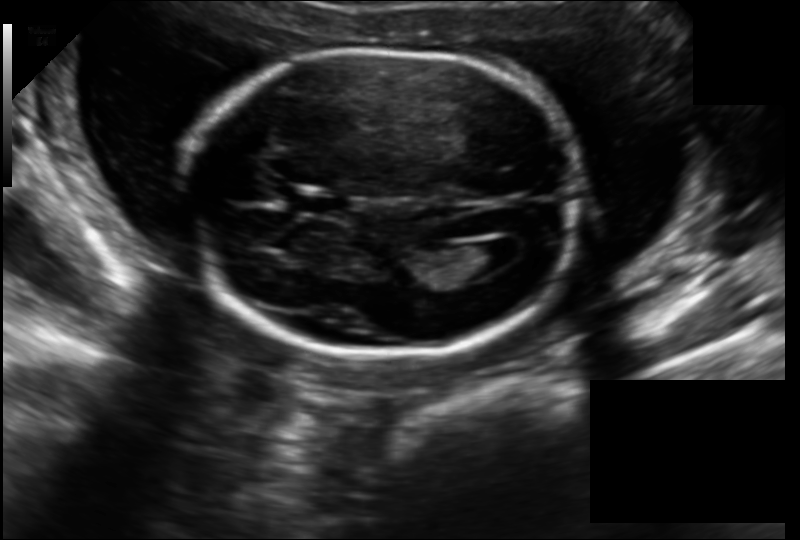
Fetal head ultrasound. Image width: 125.8 mm. Where is the lateral ventricle?

Lateral ventricle bounding box: [455,231,519,280]